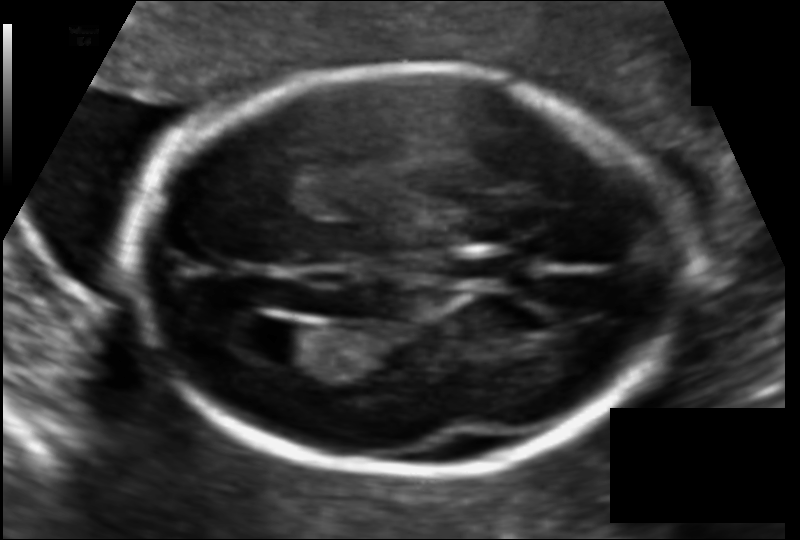
Fetal head ultrasound. Image width: 89.2 mm. Where is the lateral ventricle?

Lateral ventricle bounding box: [248,316,323,371]